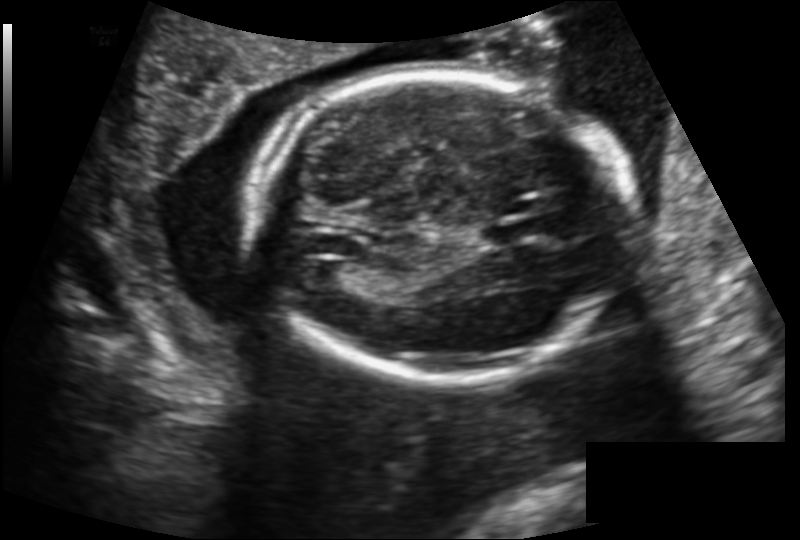
In this fetal head ultrasound, give bounding boxes for the head outline, cavum septum pellucidum (CSP), and lateral ventricle (LV), where visible. Image width: 127.5 mm.

Head: [250,70,631,380]
CSP: [480,216,536,248]
Lateral ventricle: [308,262,348,287]